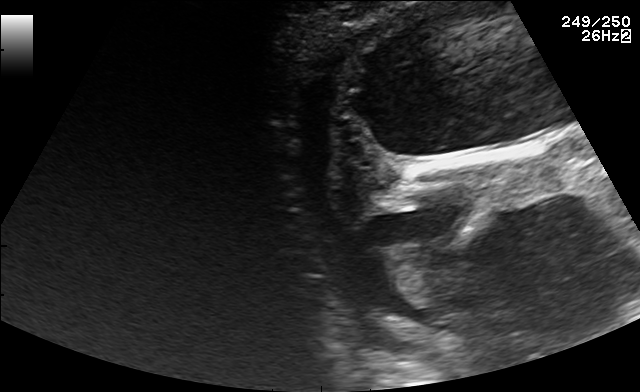
This is a 2D ultrasound frame. Does it show fetal abdomen, fetal brain, fetal femur, fetal thorax, maternal cervix, or other? If it's fetal brain and one of the three standard brain planes (trans-thalamic, trans-cerebellum, trans-ventricular), name which.

Other